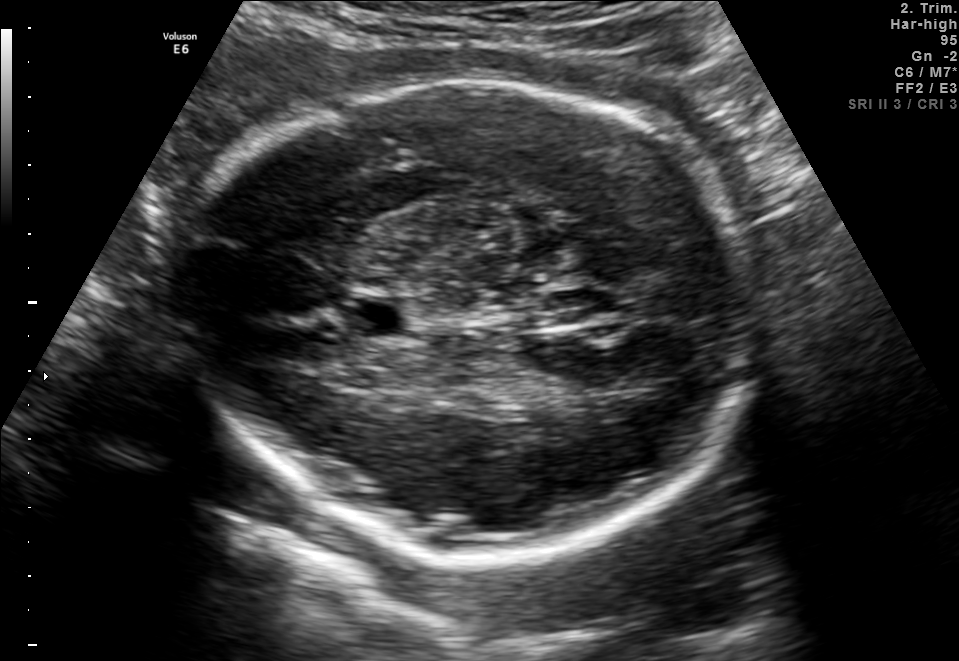
In this fetal brain, trans-thalamic plane, give the bounding box of the cavum septum pellucidum.

[351,297,407,338]